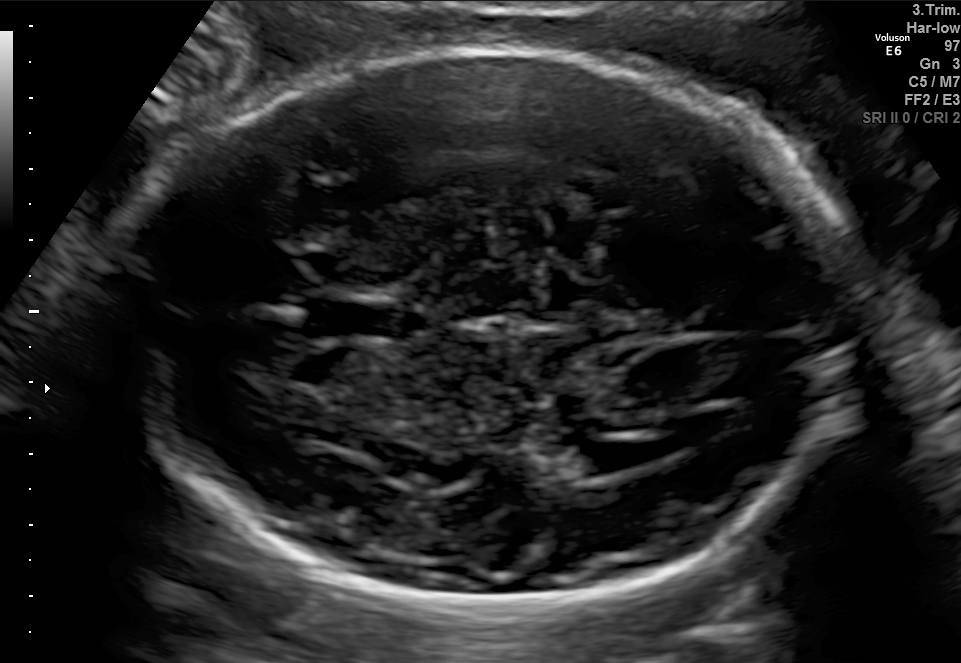
Fetal brain, trans-ventricular plane. Locate the lateral ventricle.

Lateral ventricle: [573,434,660,481]